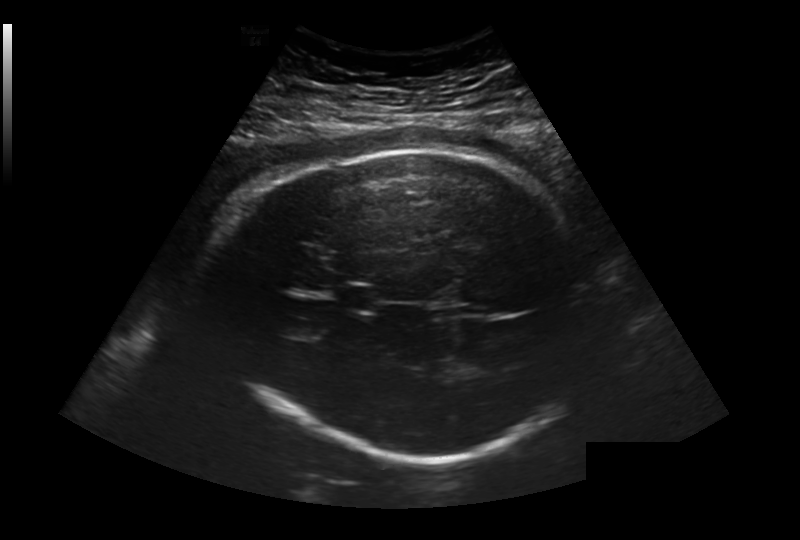
Estimate the fetal head circumference from this 2D ultrasound. Image width: 224.9 mm.

Head circumference: 316.5 mm.